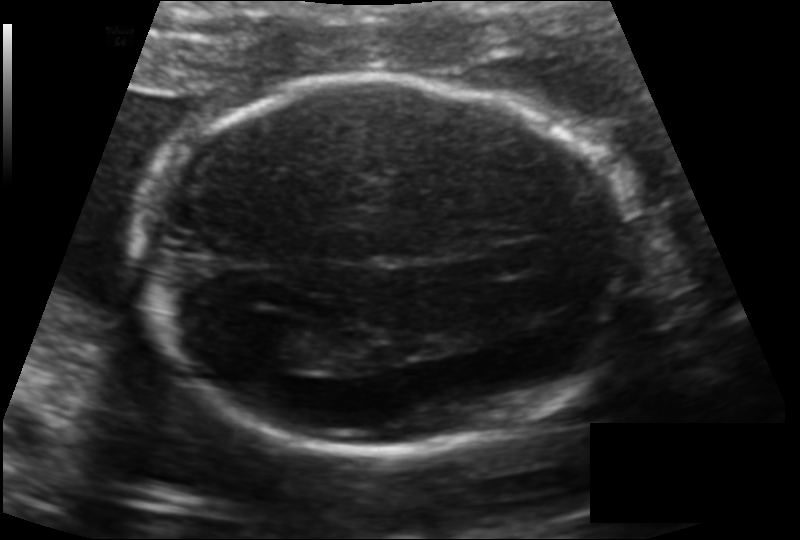
In this fetal head ultrasound, give the bounding box of the fetal head. Image width: 107.0 mm.

[149,77,637,450]